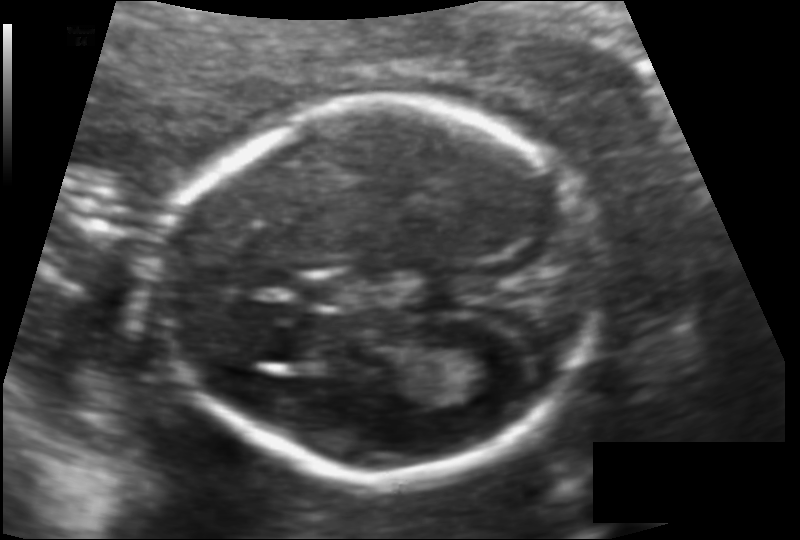
Fetal head ultrasound. Image width: 90.5 mm. Where is the lateral ventricle?

Lateral ventricle bounding box: [454,341,537,401]